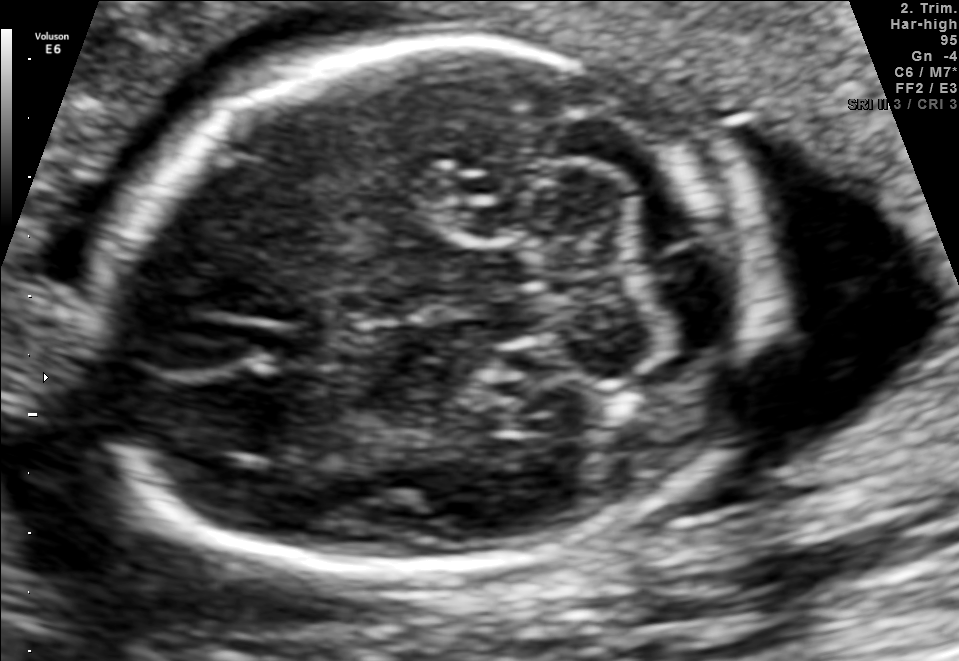
Fetal brain, trans-cerebellum plane. Where is the cavum septum pellucidum?

CSP bounding box: [254,324,340,370]